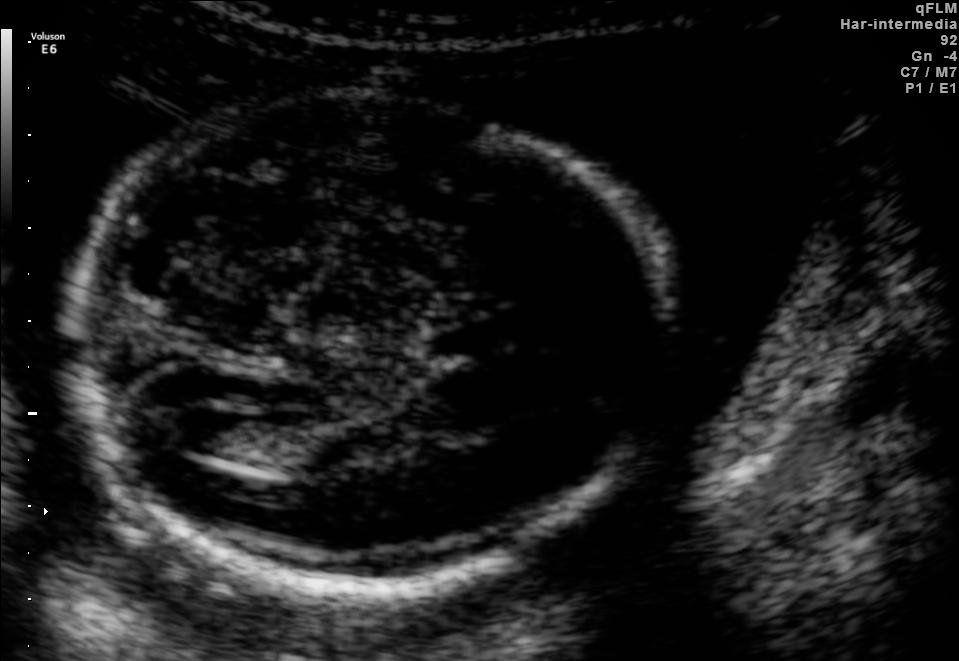
Fetal brain, trans-ventricular plane. Where is the fetal head?

Head bounding box: [51,87,688,598]